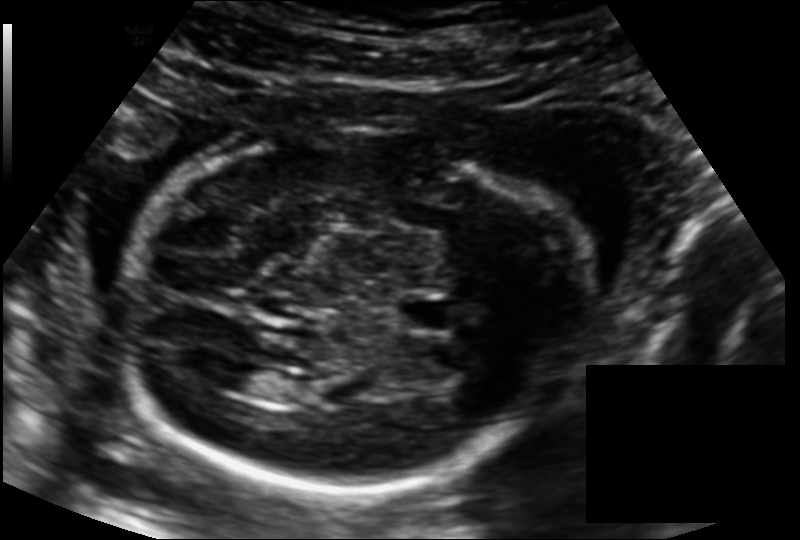
Fetal head ultrasound. Image width: 111.3 mm. Where is the cavum septum pellucidum?

CSP bounding box: [400,298,453,331]